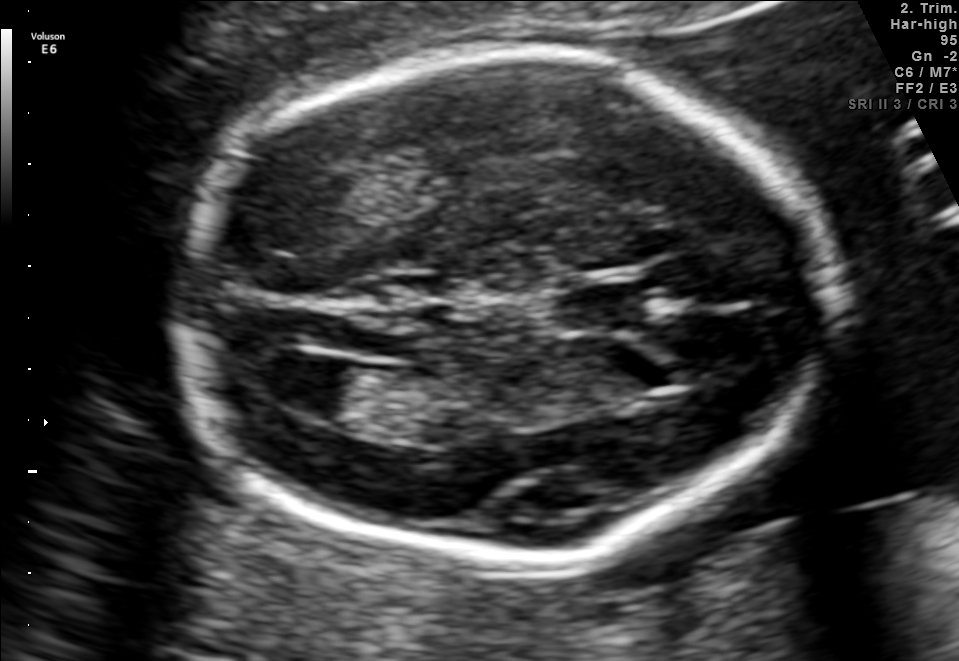
Fetal brain, trans-ventricular plane. Give [x1,y1,x2,y2] bounding boxes for each visible structure among: fetal head, CSP, LV.

Head: [163,43,856,572]
CSP: [543,279,674,333]
Lateral ventricle: [258,341,369,430]